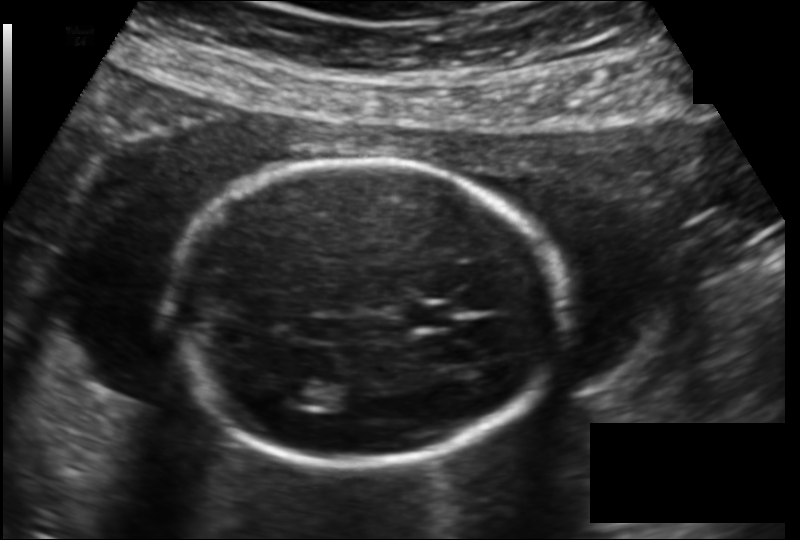
From this fetal ultrasound, estimate the head circumference (image width 119.1 mm).

Head circumference: 171.3 mm.